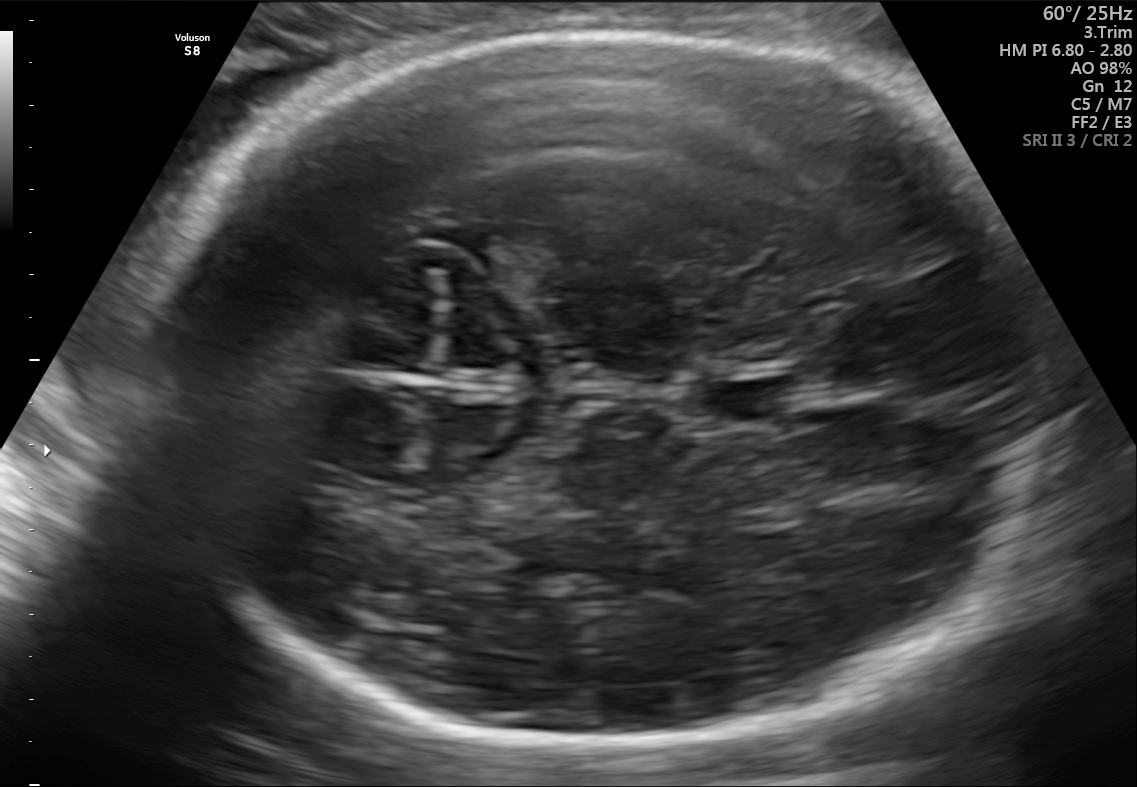
Identify the standard plane in this ultrasound image: fetal abdomen, fetal brain, fetal femur, fetal thorax, maternal cervix, or other. If it's fetal brain and one of the three standard brain planes (trans-thalamic, trans-cerebellum, trans-ventricular), name which.

Fetal brain (trans-thalamic plane)